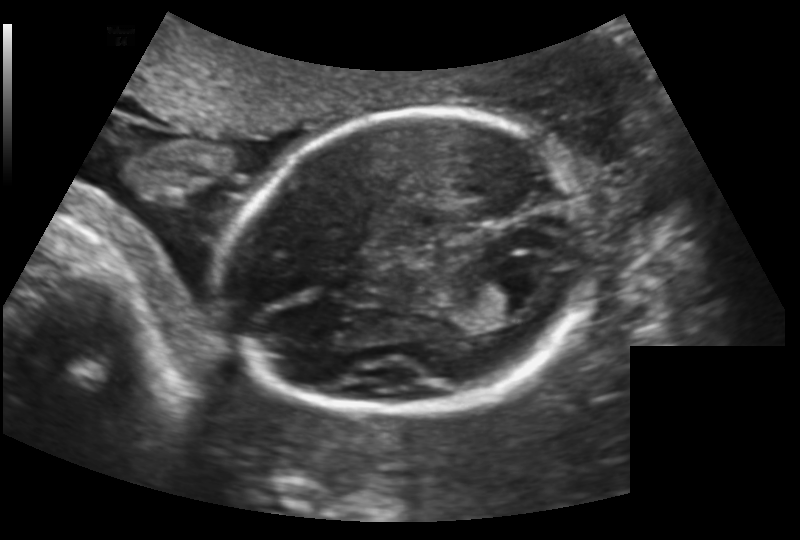
From this fetal ultrasound, estimate the head circumference (image width 127.5 mm).

Head circumference: 172.7 mm.